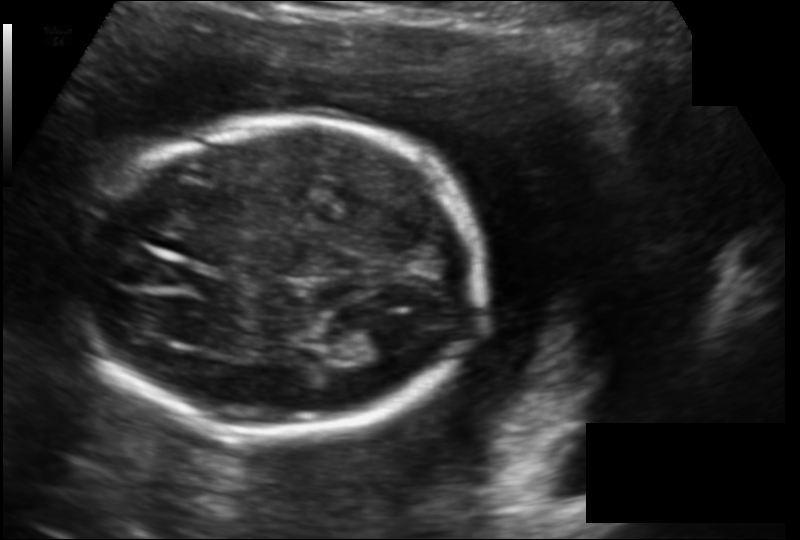
Measure the fetal head circumference shown in this ultrasound image. Image width: 113.3 mm.

Head circumference: 165.2 mm.